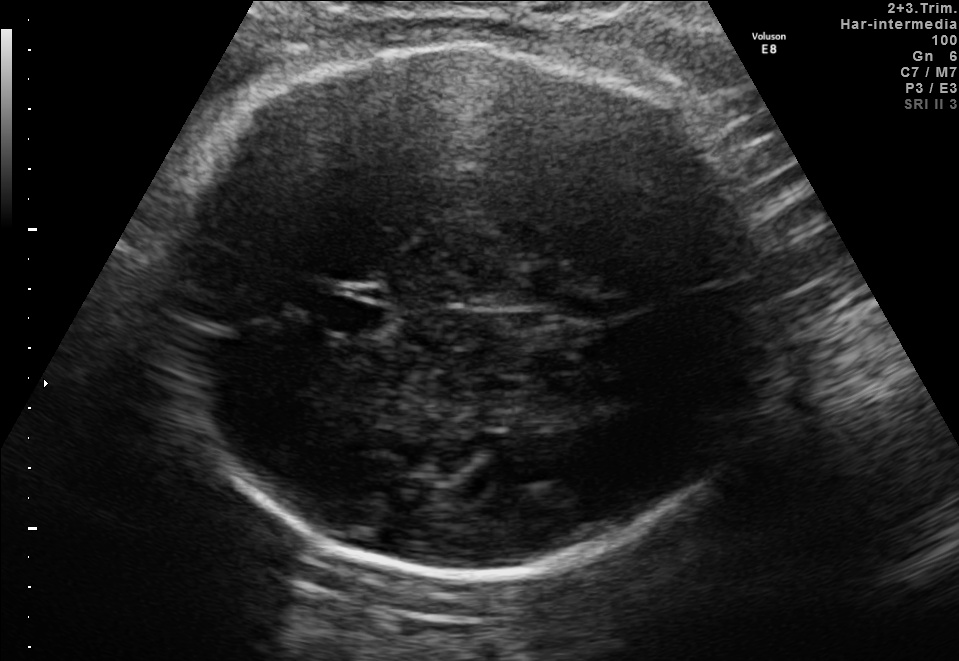
Classify this ultrasound image as one of these — fetal abdomen, fetal brain, fetal femur, fetal thorax, maternal cervix, or other. If it's fetal brain and one of the three standard brain planes (trans-thalamic, trans-cerebellum, trans-ventricular), name which.

Fetal brain (trans-thalamic plane)